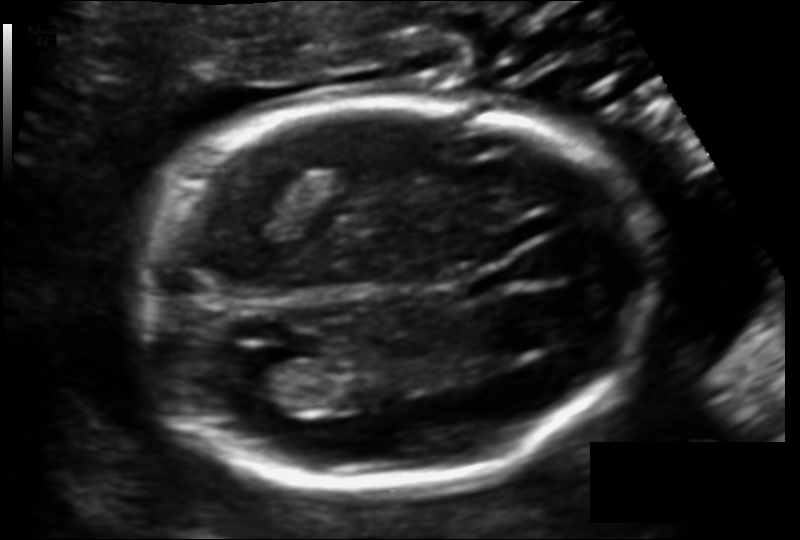
What is the fetal head circumference? Image width is 97.3 mm.

180.5 mm